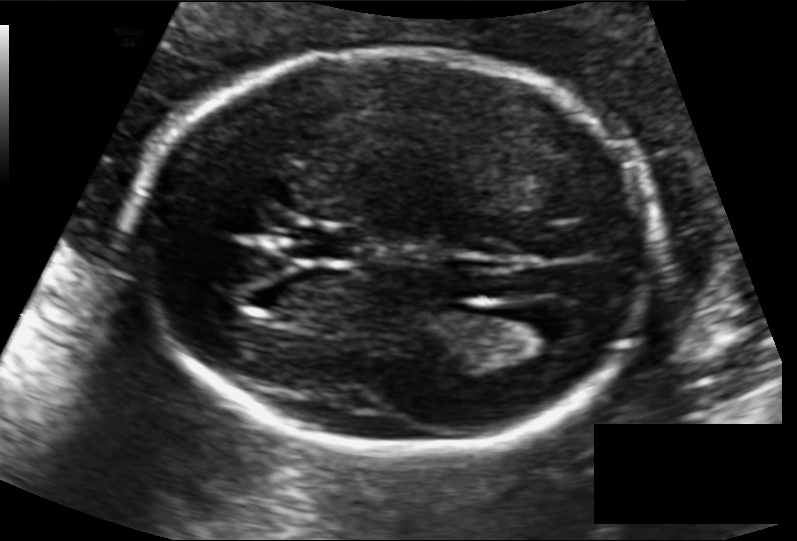
In this fetal head ultrasound, give the bounding box of the cavum septum pellucidum. Image width: 94.0 mm.

[289,226,356,260]